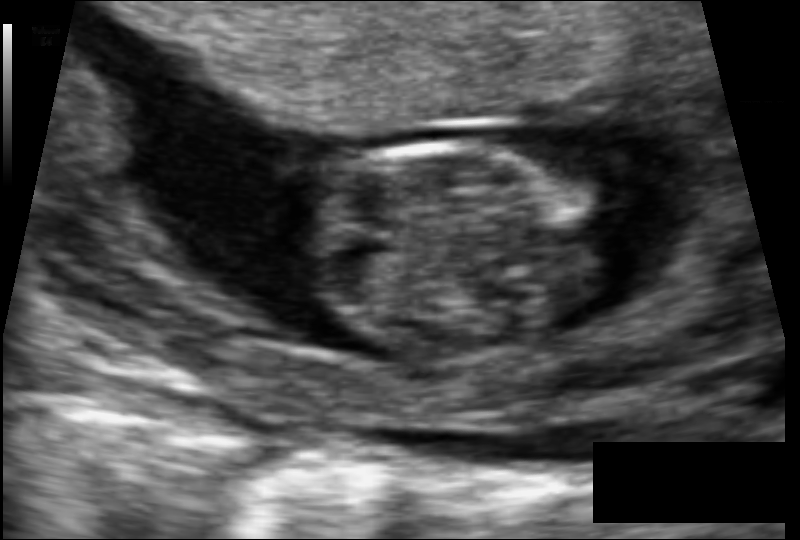
In this fetal head ultrasound, give the bounding box of the fetal head. Image width: 61.8 mm.

[304,141,603,356]